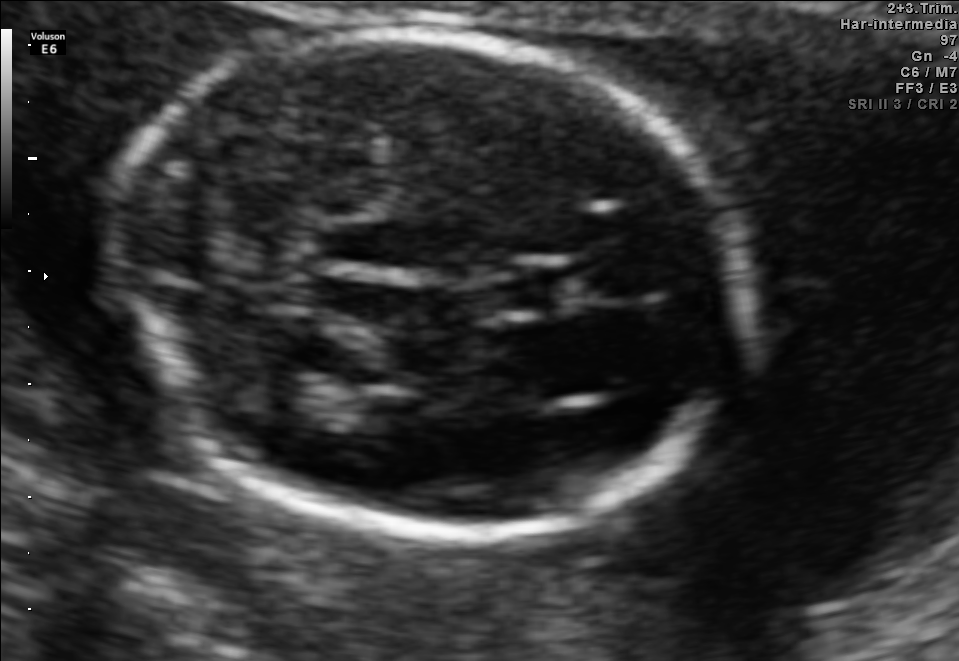
In this fetal brain, trans-thalamic plane, give bounding boxes for the head outline, cavum septum pellucidum (CSP), and lateral ventricle (LV), where visible.

Head: [106,32,755,535]
CSP: [492,268,559,307]
Lateral ventricle: [244,360,342,421]